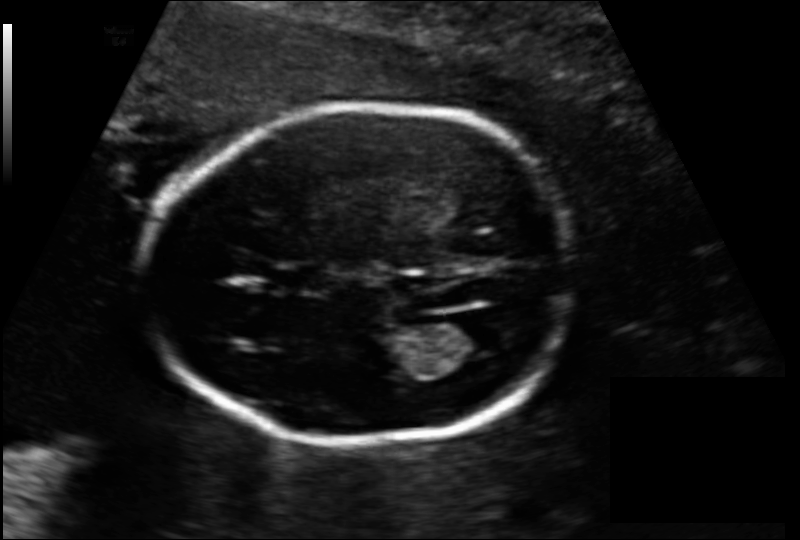
Fetal head ultrasound. Image width: 109.4 mm. Locate the fetal head.

Head: [148,105,571,444]